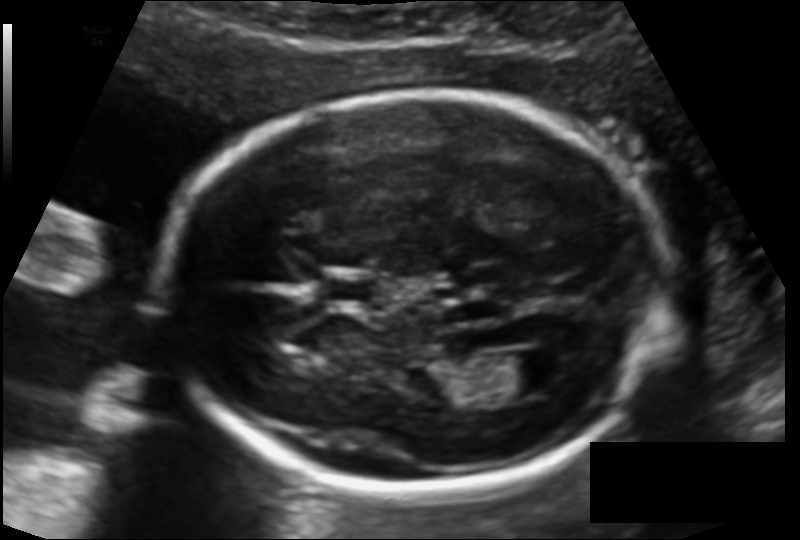
Fetal head ultrasound. Image width: 101.2 mm. Locate the cavum septum pellucidum.

CSP: [321,273,374,306]